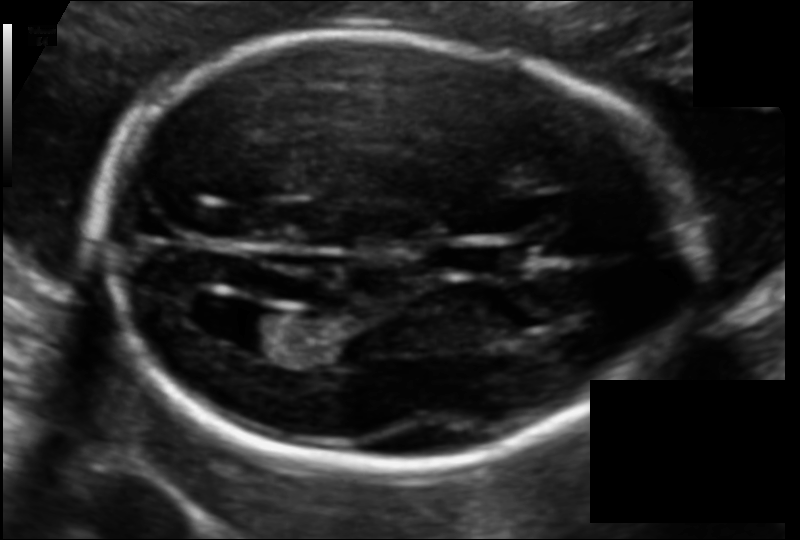
Estimate the fetal head circumference from this 2D ultrasound. Image width: 86.6 mm.

Head circumference: 179.1 mm.